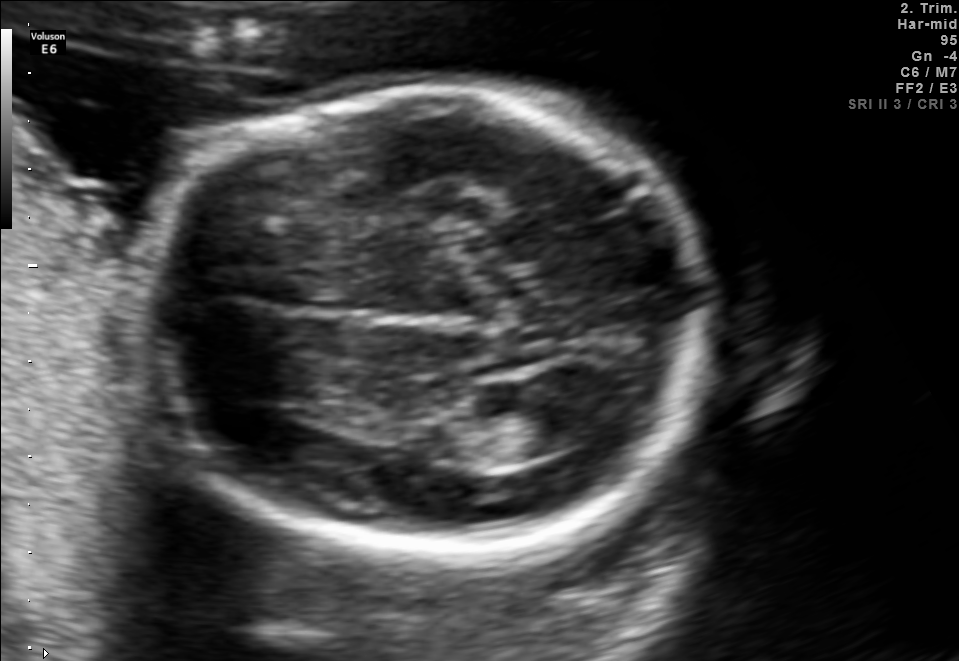
Fetal brain, trans-ventricular plane. Give [x1,y1,x2,y2] bounding boxes for each visible structure among: fetal head, CSP, LV.

Head: [135,77,730,570]